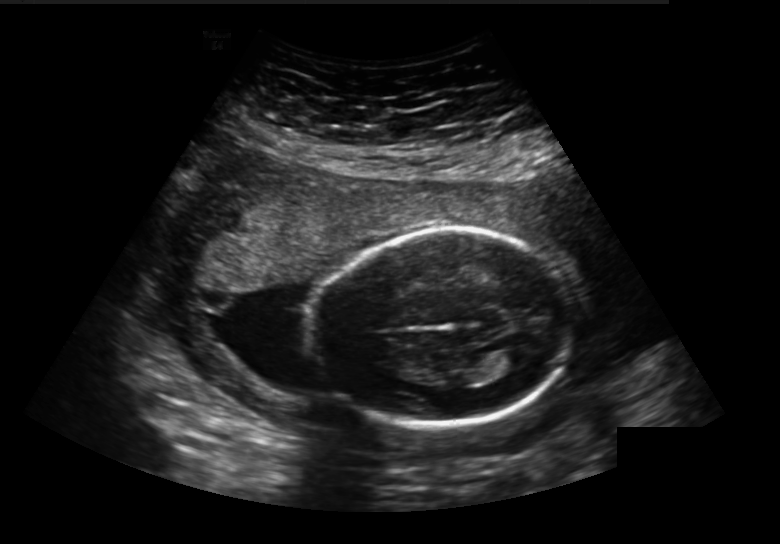
Estimate the fetal head circumference from this 2D ultrasound.

Head circumference: 176.3 mm (image width 184.0 mm).